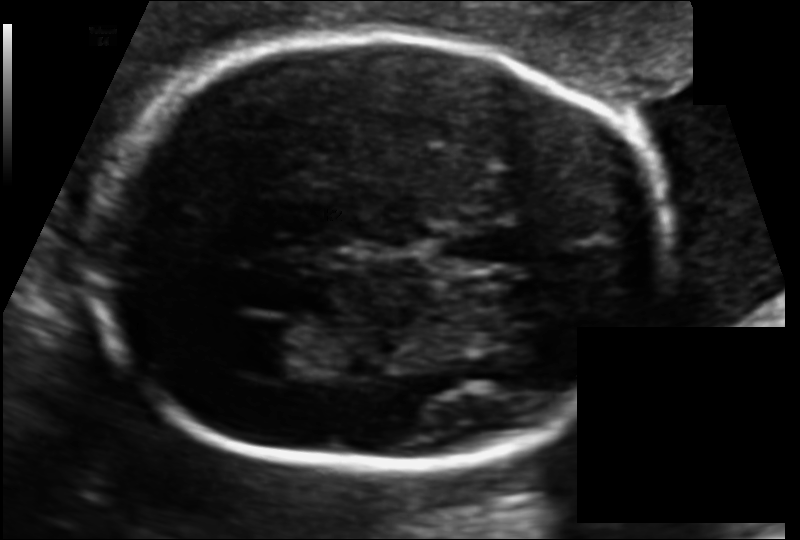
Measure the fetal head circumference shown in this ultrasound image. Image width: 89.0 mm.

Head circumference: 182.6 mm.